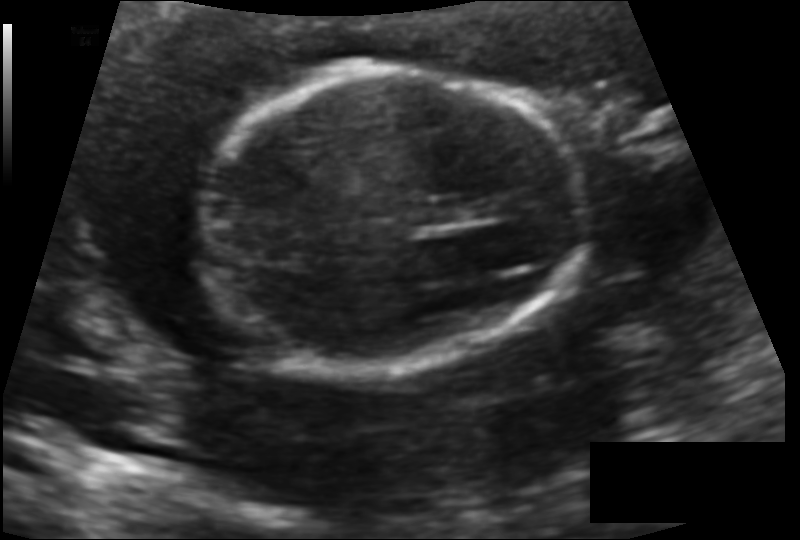
What is the fetal head circumference? Image width is 90.0 mm.

123.3 mm